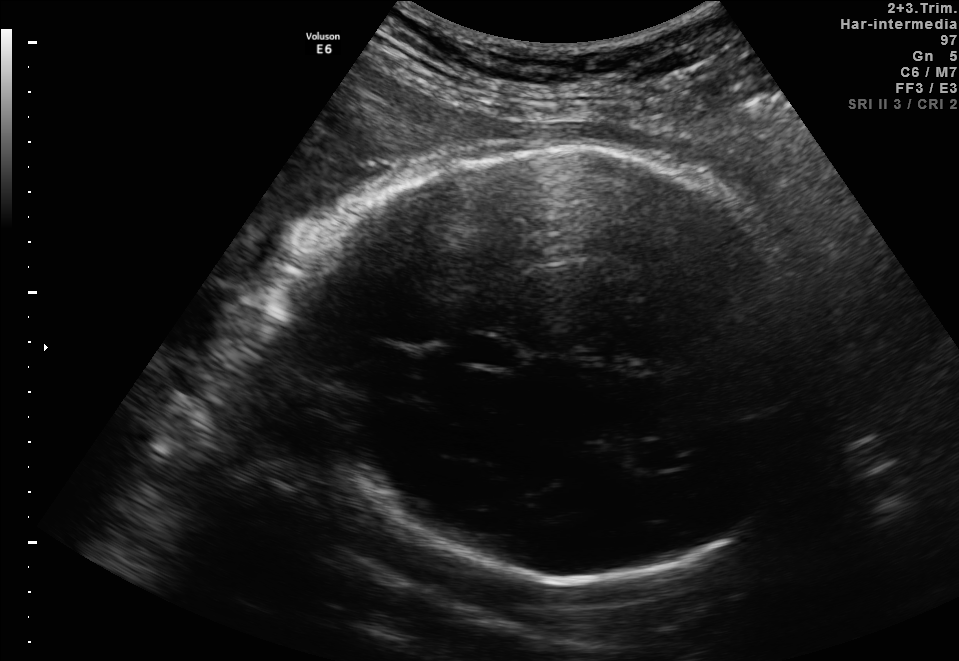
Fetal brain, trans-thalamic plane. Locate the lateral ventricle.

Lateral ventricle: [633,438,685,473]